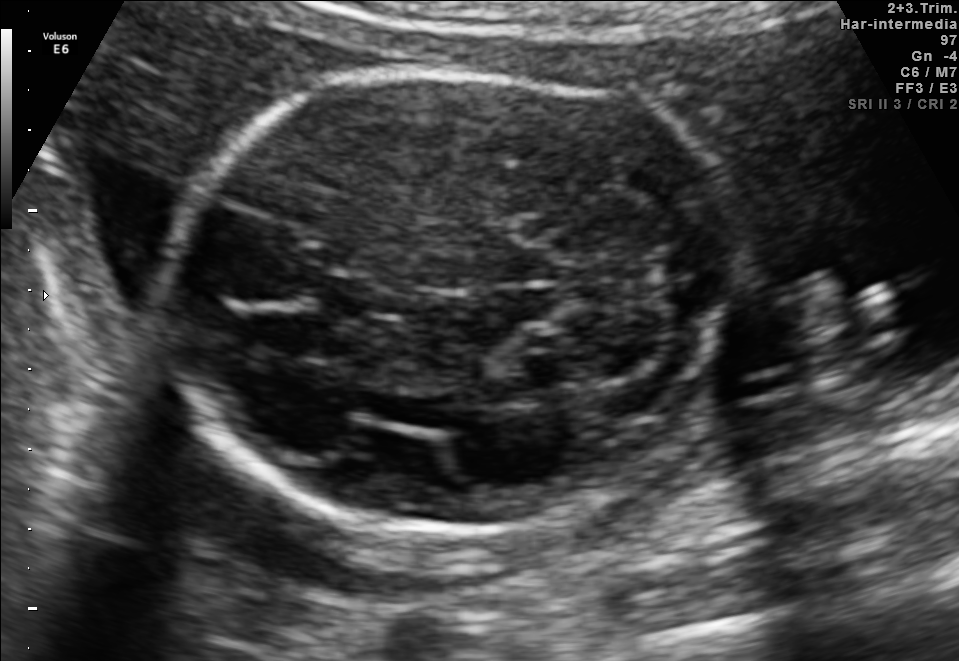
In this fetal brain, trans-cerebellum plane, give bounding boxes for the head outline, cavum septum pellucidum (CSP), and lateral ventricle (LV), where visible.

Head: [164,62,741,529]
CSP: [321,271,390,317]